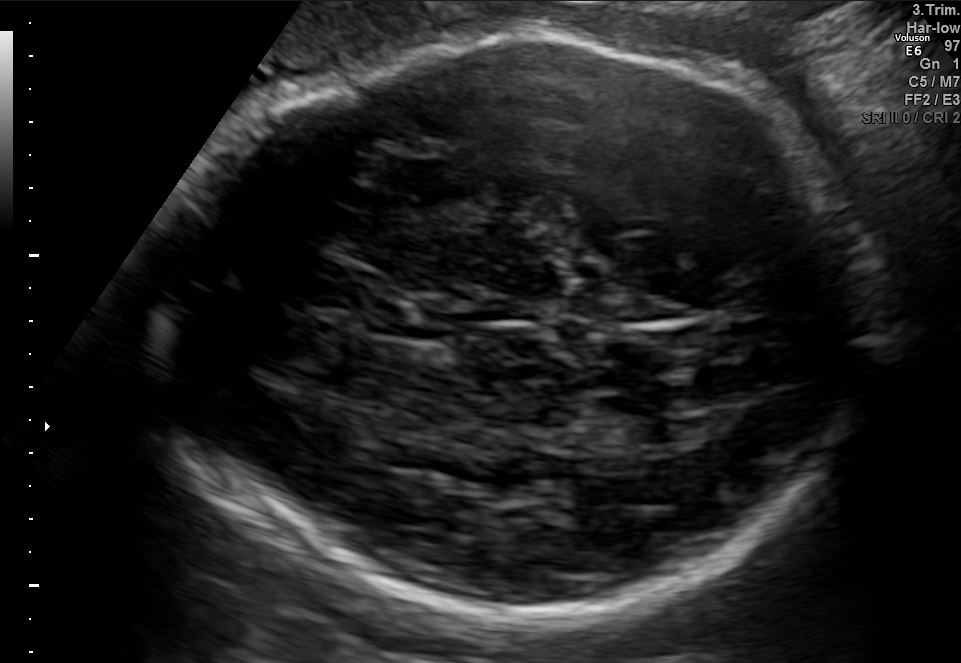
Fetal brain, trans-thalamic plane. Locate the fetal head.

Head: [150,33,875,616]